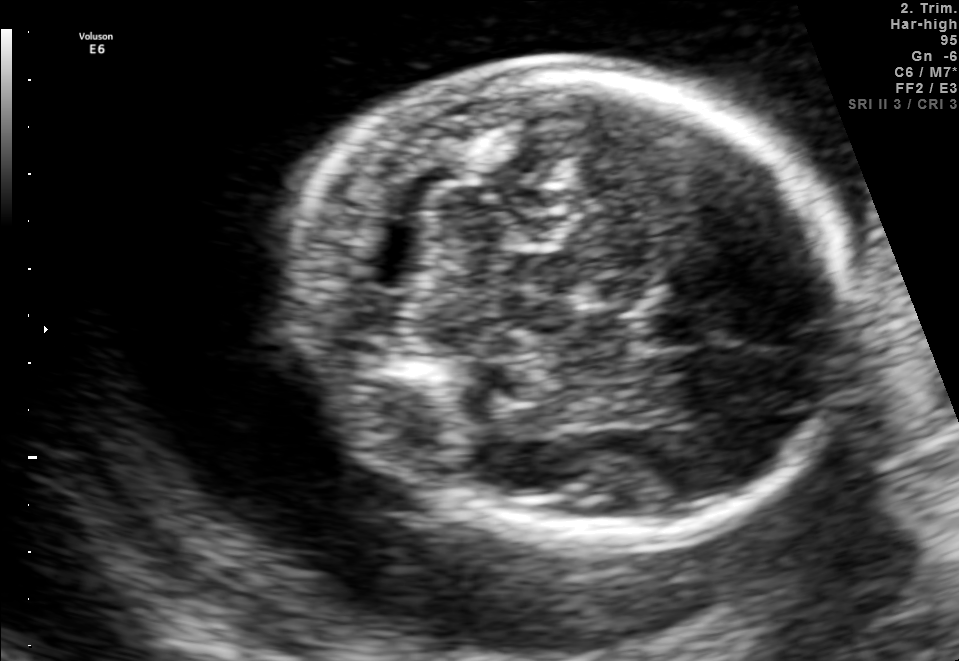
Fetal brain, trans-cerebellum plane. Locate the cavum septum pellucidum.

CSP: [635,308,714,352]